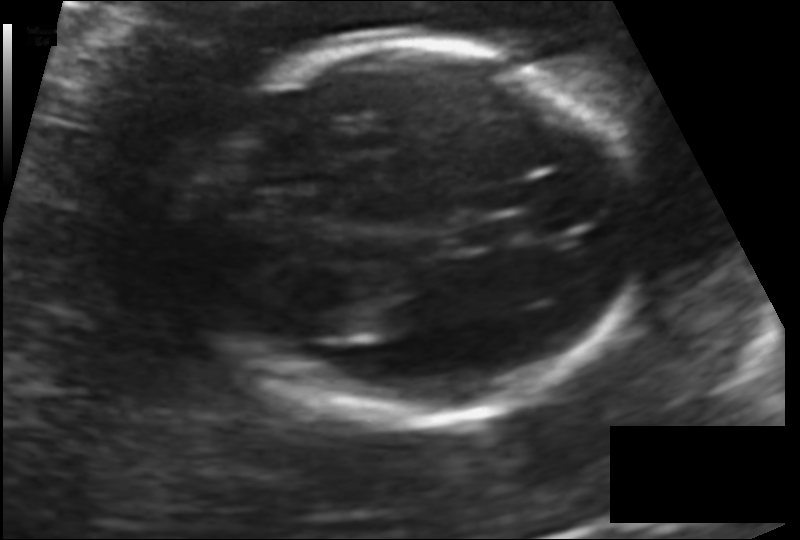
Fetal head ultrasound. Image width: 104.5 mm. Locate the lateral ventricle.

Lateral ventricle: [306,306,360,342]